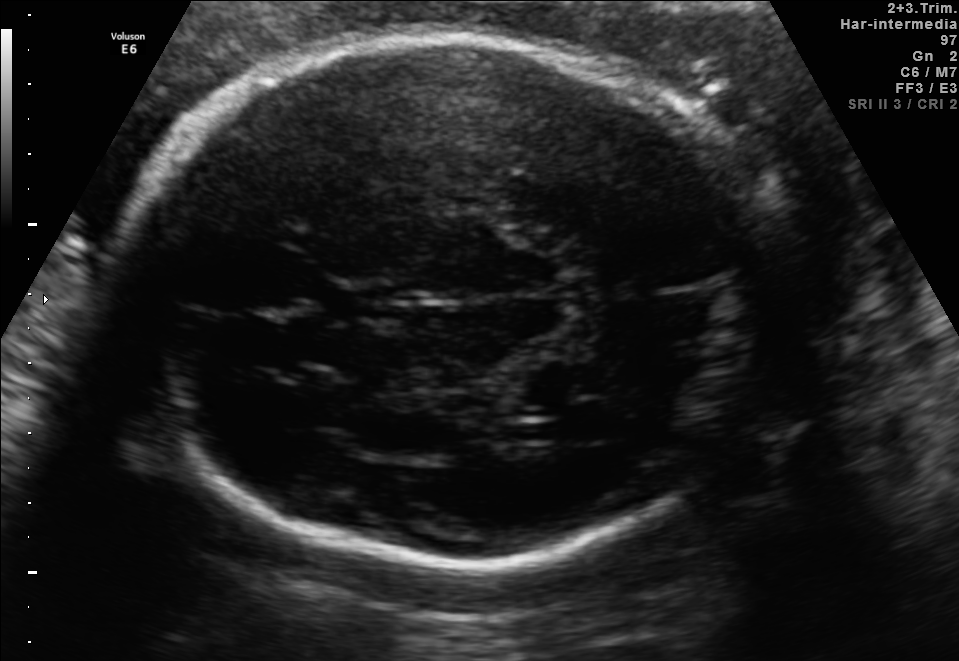
This is a 2D ultrasound frame. Does it show fetal abdomen, fetal brain, fetal femur, fetal thorax, maternal cervix, or other? If it's fetal brain and one of the three standard brain planes (trans-thalamic, trans-cerebellum, trans-ventricular), name which.

Fetal brain (trans-thalamic plane)